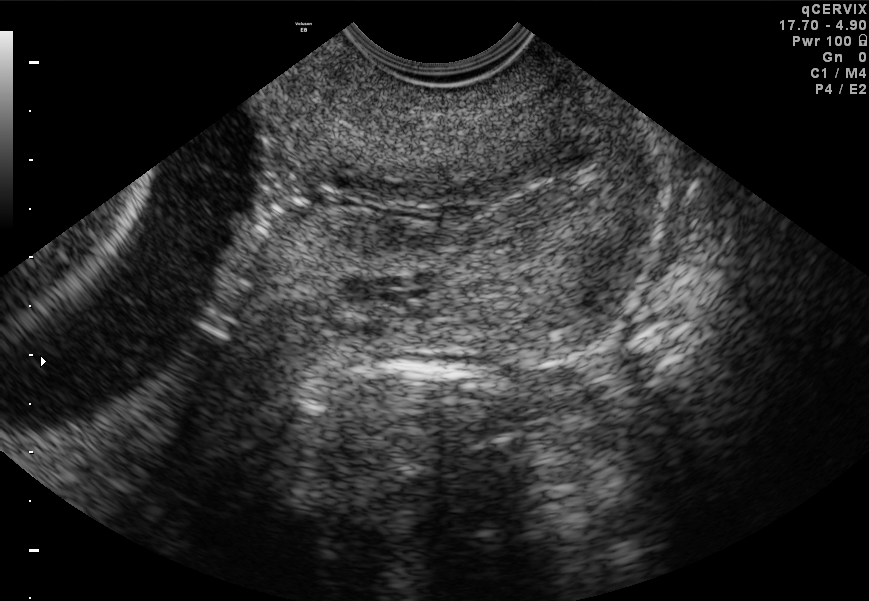
Which standard ultrasound plane is shown: fetal abdomen, fetal brain, fetal femur, fetal thorax, maternal cervix, or other? If it's fetal brain and one of the three standard brain planes (trans-thalamic, trans-cerebellum, trans-ventricular), name which.

Maternal cervix